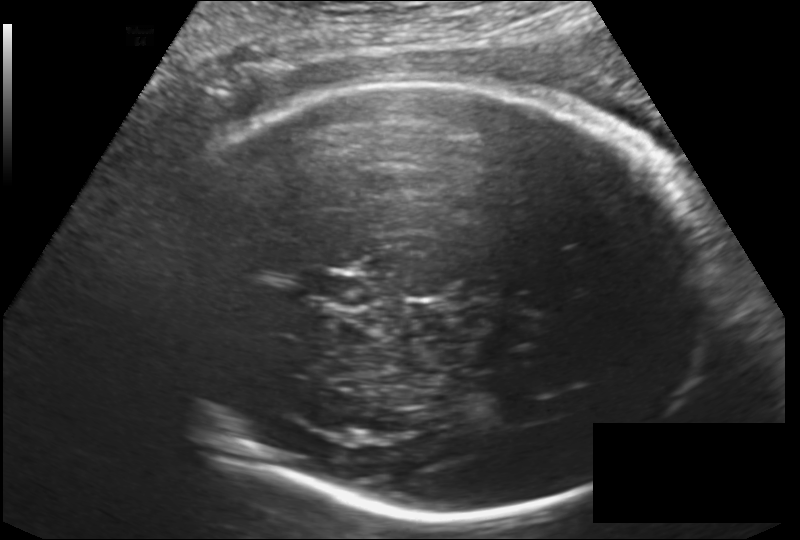
From this fetal ultrasound, estimate the head circumference (image width 145.9 mm).

Head circumference: 288.9 mm.